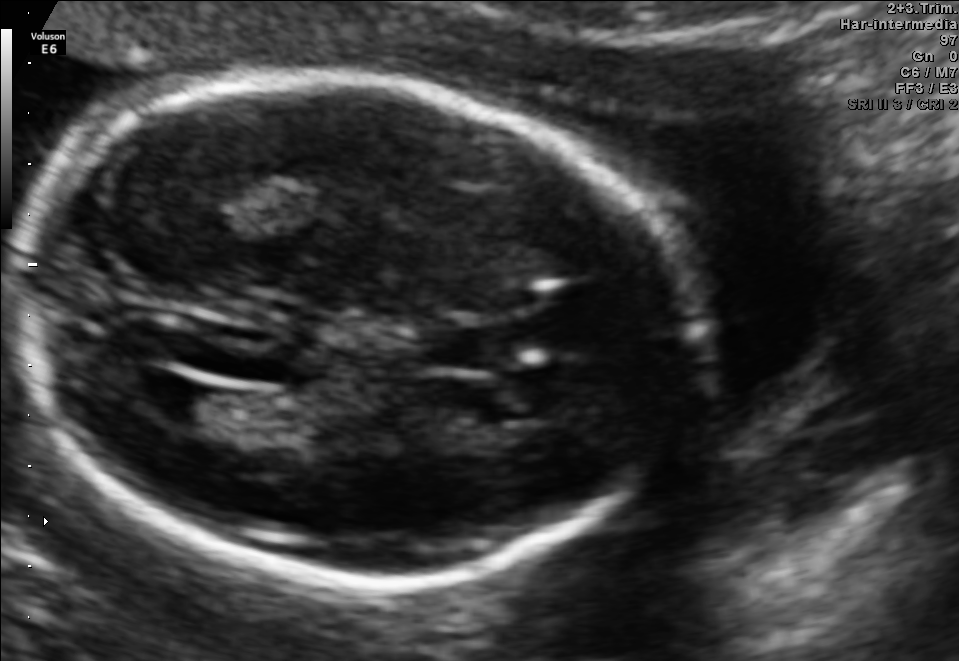
Fetal brain, trans-ventricular plane. Where is the lateral ventricle?

Lateral ventricle bounding box: [134,367,218,431]